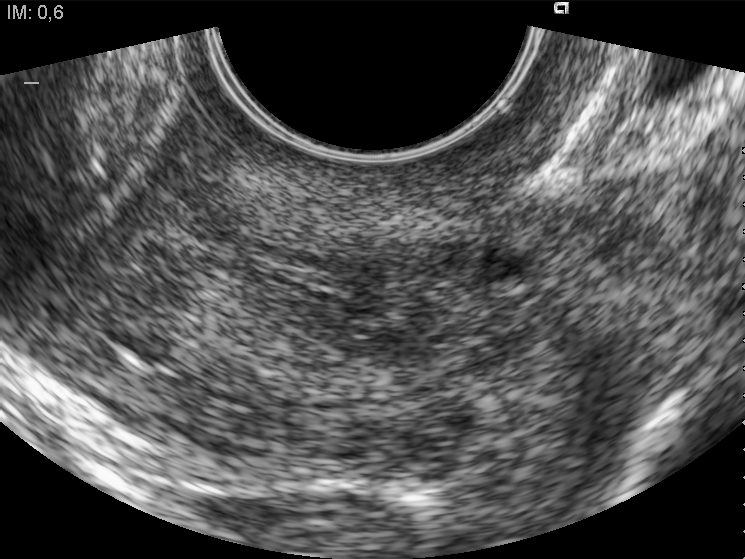
This is a 2D ultrasound frame. Does it show fetal abdomen, fetal brain, fetal femur, fetal thorax, maternal cervix, or other? If it's fetal brain and one of the three standard brain planes (trans-thalamic, trans-cerebellum, trans-ventricular), name which.

Maternal cervix